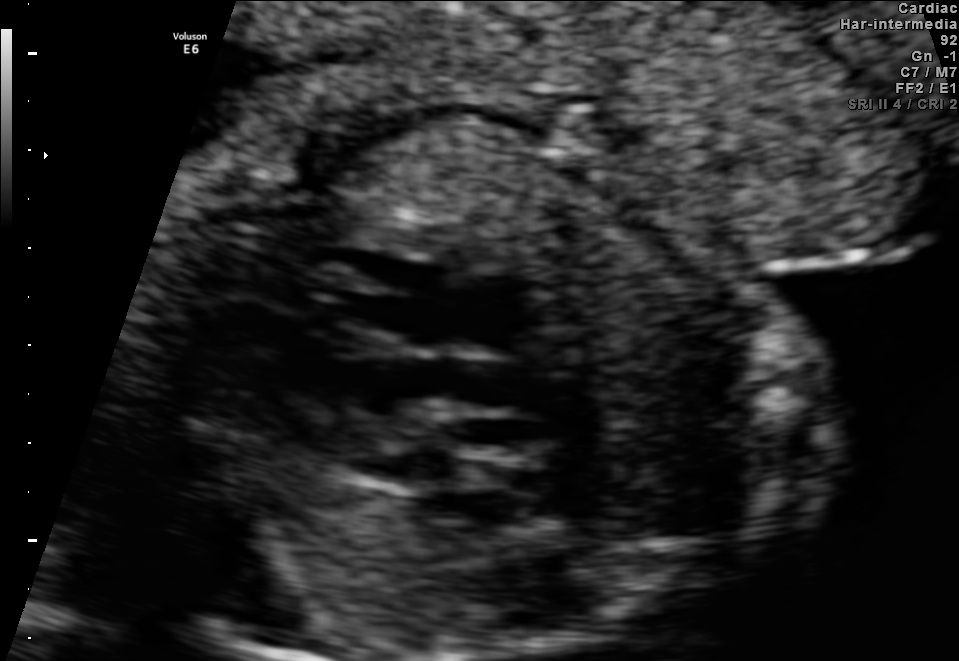
Identify the standard plane in this ultrasound image: fetal abdomen, fetal brain, fetal femur, fetal thorax, maternal cervix, or other. If it's fetal brain and one of the three standard brain planes (trans-thalamic, trans-cerebellum, trans-ventricular), name which.

Other